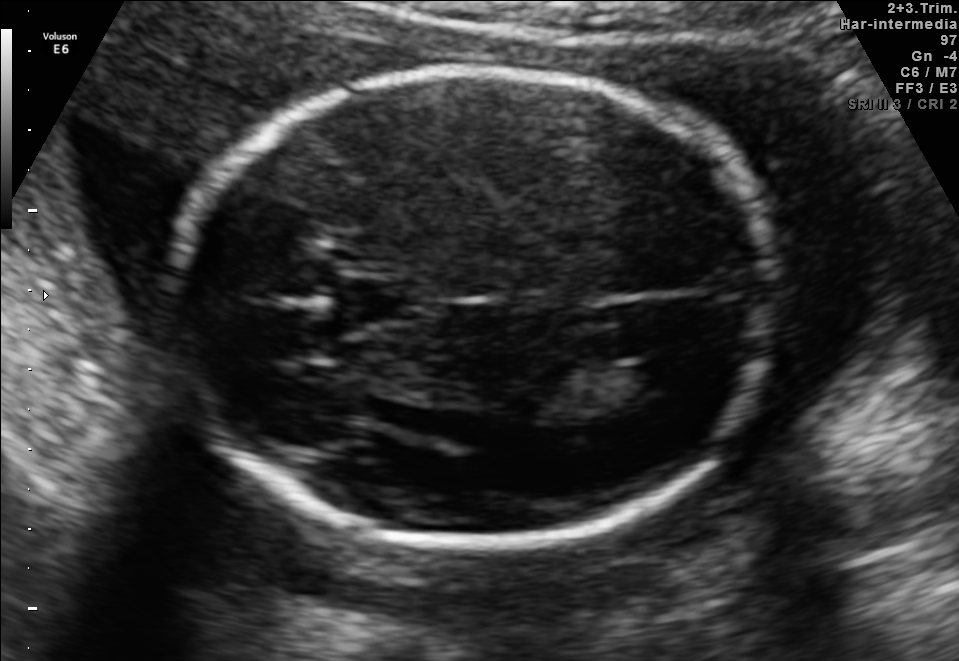
Fetal brain, trans-ventricular plane. Give [x1,y1,x2,y2] bounding boxes for each visible structure among: fetal head, CSP, LV.

Head: [155,58,798,557]
CSP: [325,280,417,322]
Lateral ventricle: [619,353,690,403]